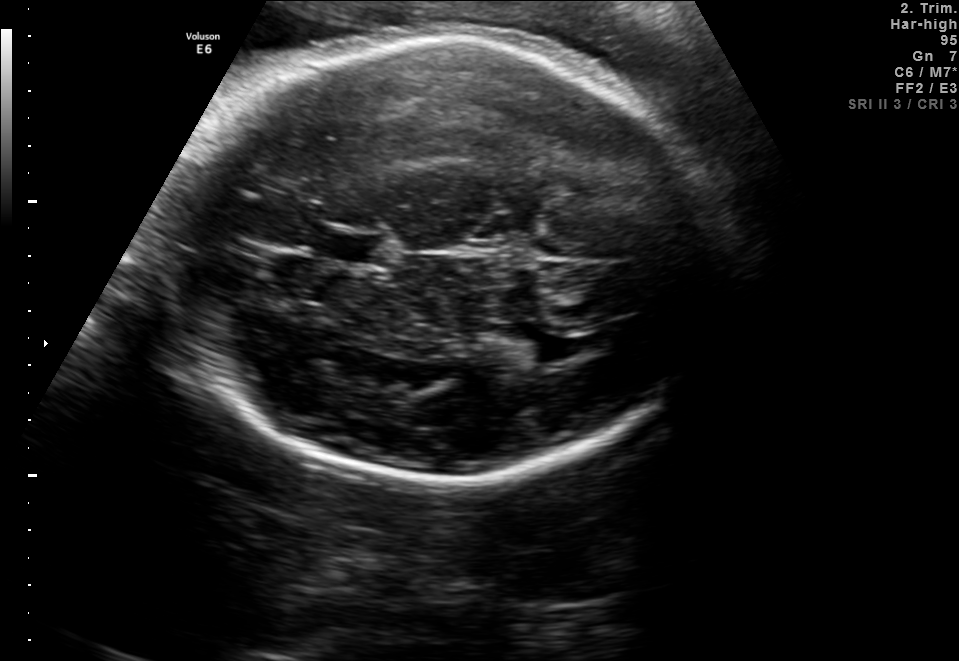
In this fetal brain, trans-thalamic plane, give bounding boxes for the head outline, cavum septum pellucidum (CSP), and lateral ventricle (LV), where visible.

Head: [171,37,728,482]
CSP: [323,228,381,265]
Lateral ventricle: [496,330,561,365]